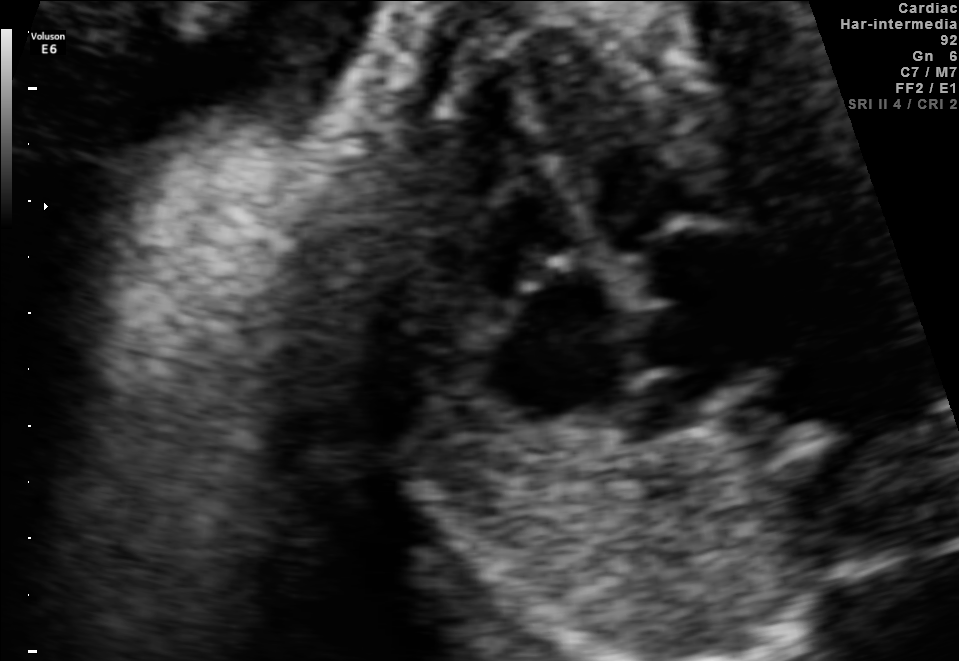
Which standard ultrasound plane is shown: fetal abdomen, fetal brain, fetal femur, fetal thorax, maternal cervix, or other? If it's fetal brain and one of the three standard brain planes (trans-thalamic, trans-cerebellum, trans-ventricular), name which.

Fetal thorax